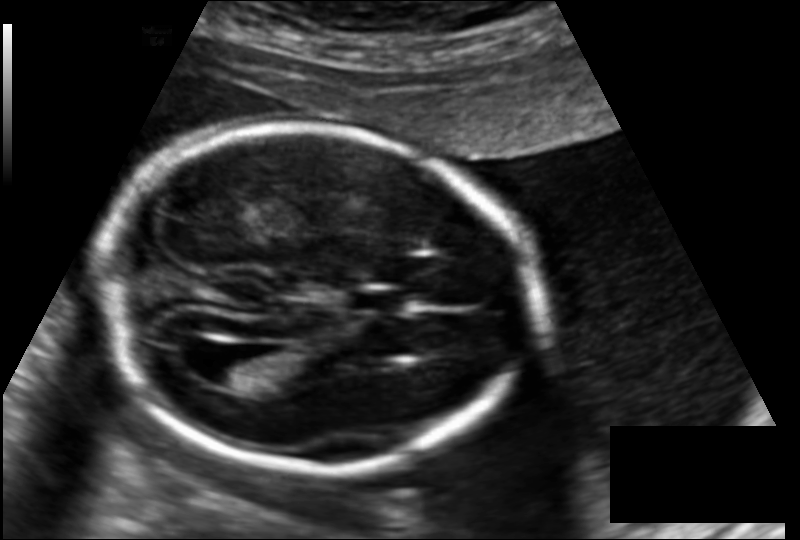
In this fetal head ultrasound, give the bounding box of the cavum septum pellucidum. Image width: 115.9 mm.

[346,286,409,314]